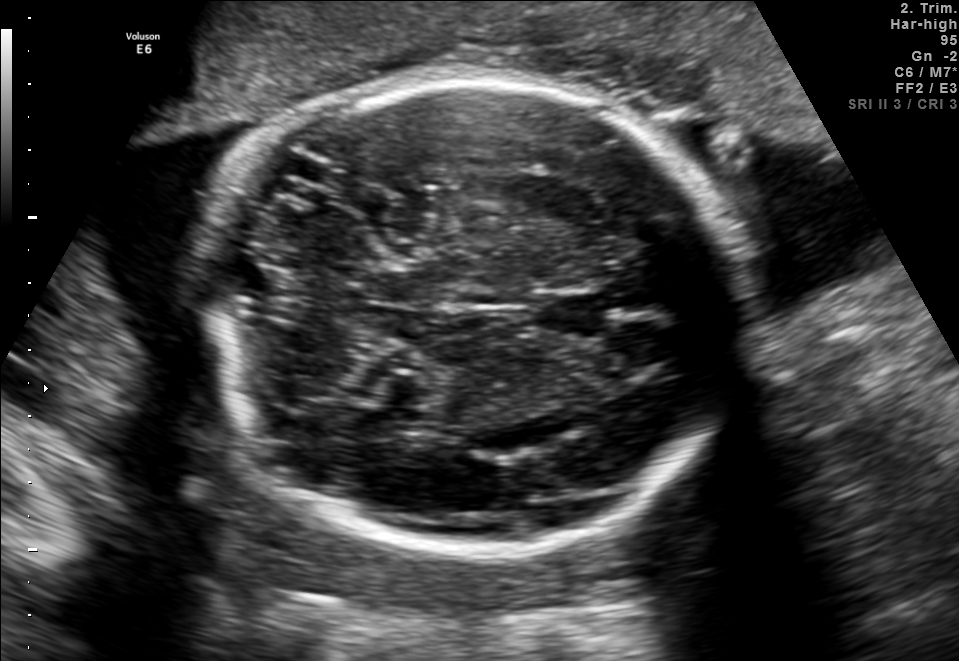
Fetal brain, trans-cerebellum plane. Locate the fetal head and, if visible, the cavum septum pellucidum (CSP) and lateral ventricle (LV). Give bounding boxes as [x1,y1,x2,y2].

Head: [204,76,733,557]
CSP: [536,292,603,339]